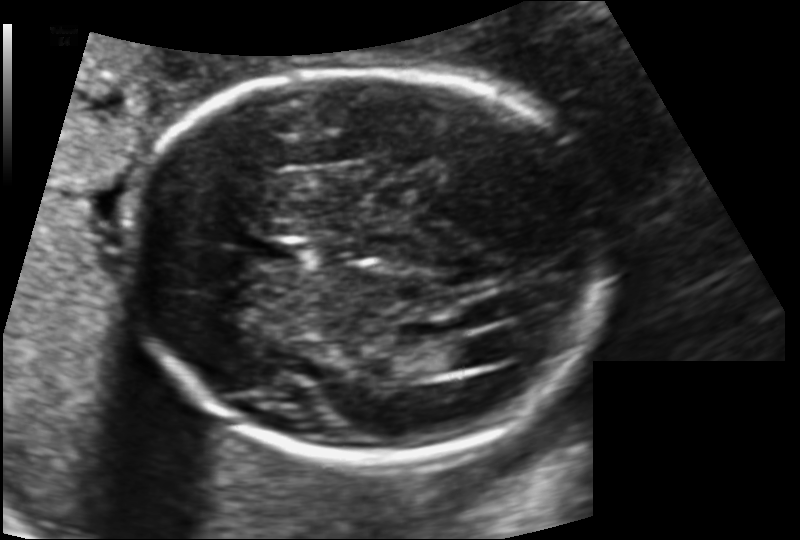
Estimate the fetal head circumference from this 2D ultrasound.

Head circumference: 189.4 mm (image width 107.8 mm).